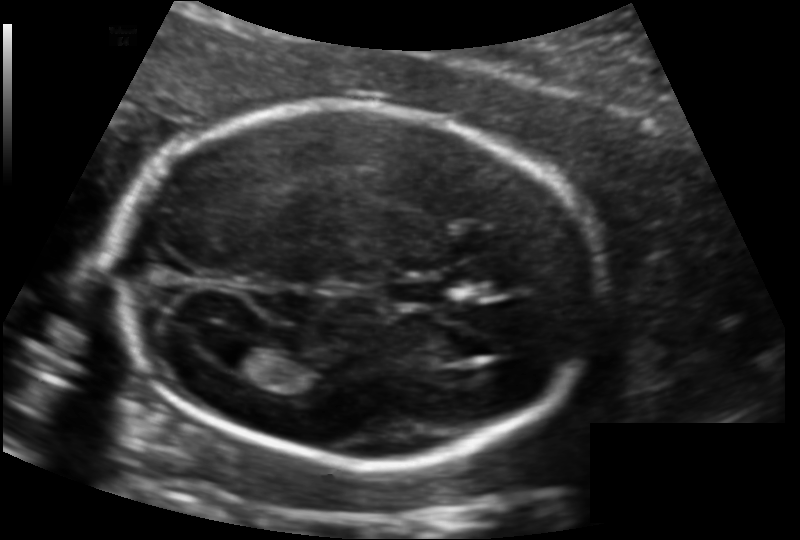
In this fetal head ultrasound, give the bounding box of the cavum septum pellucidum. Image width: 107.1 mm.

[392,278,448,306]